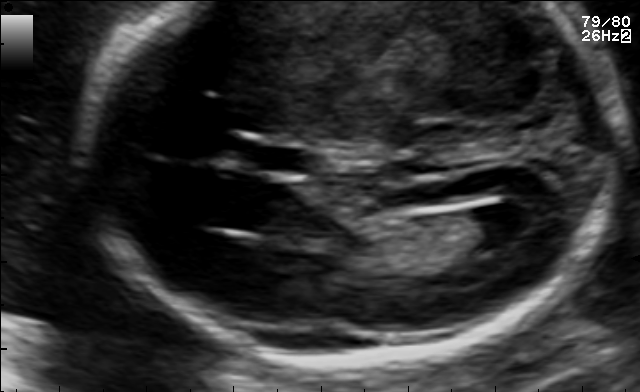
Classify this ultrasound image as one of these — fetal abdomen, fetal brain, fetal femur, fetal thorax, maternal cervix, or other. If it's fetal brain and one of the three standard brain planes (trans-thalamic, trans-cerebellum, trans-ventricular), name which.

Fetal brain (trans-ventricular plane)